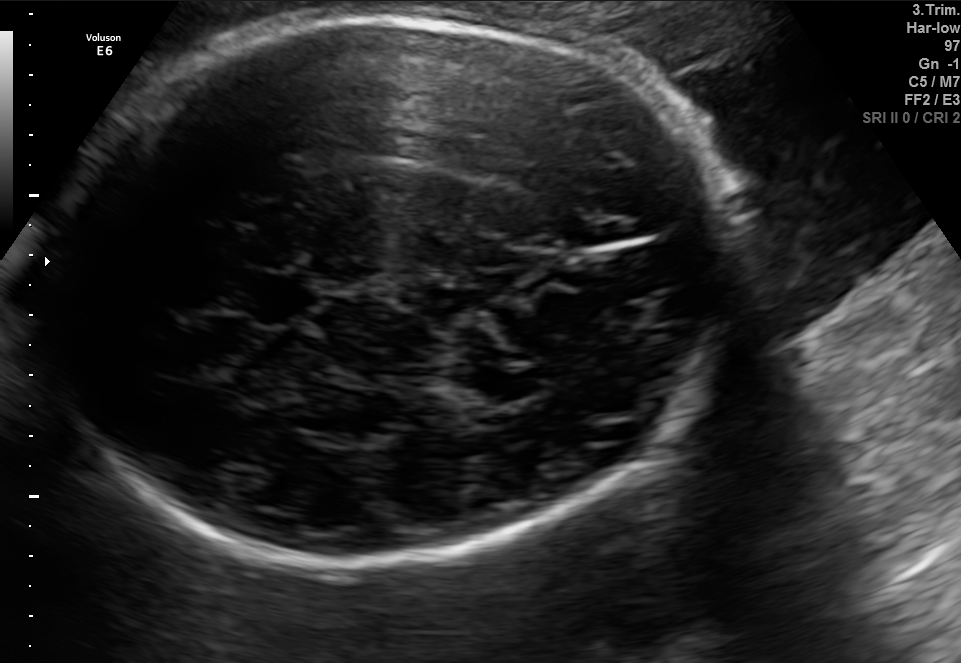
Fetal brain, trans-thalamic plane. Give [x1,y1,x2,y2] bounding boxes for each visible structure among: fetal head, CSP, LV.

Head: [46,16,731,567]
CSP: [237,270,304,326]